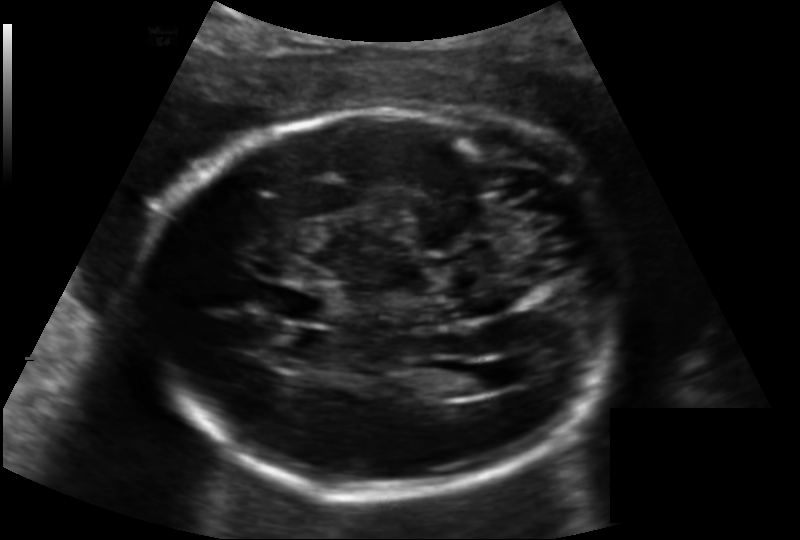
In this fetal head ultrasound, give the bounding box of the fetal head. Image width: 126.5 mm.

[143,109,624,493]